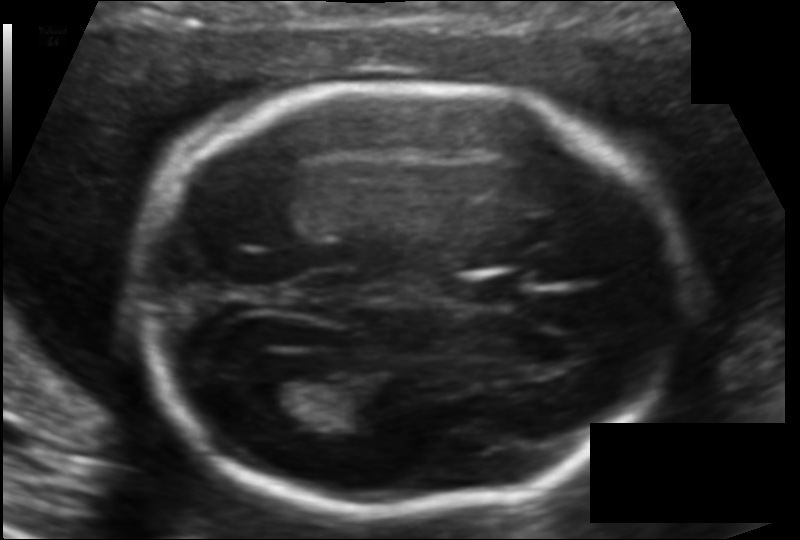
In this fetal head ultrasound, give bounding boxes for the head outline, cavum septum pellucidum (CSP), and lateral ventricle (LV), where visible. Image width: 94.1 mm.

Head: [135,82,675,509]
CSP: [464,268,535,311]
Lateral ventricle: [248,372,340,428]